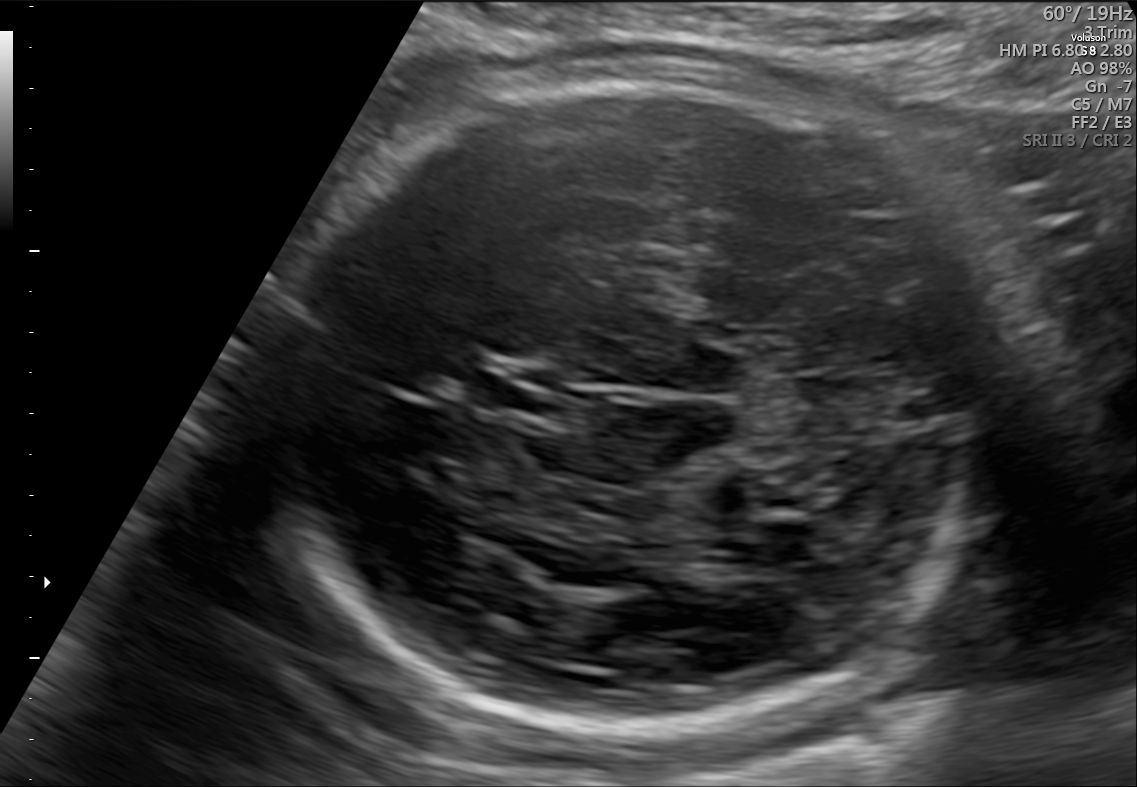
In this fetal brain, trans-cerebellum plane, give bounding boxes for the head outline, cavum septum pellucidum (CSP), and lateral ventricle (LV), where visible.

Head: [268,74,983,727]
CSP: [459,366,552,422]